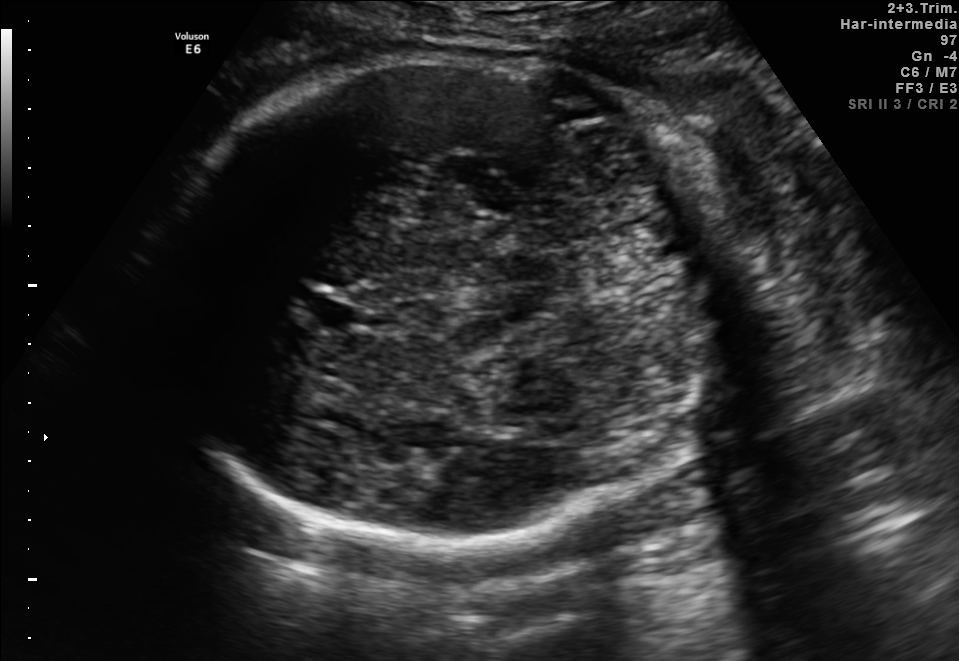
In this fetal brain, trans-thalamic plane, give the bounding box of the cavum septum pellucidum.

[308,294,359,335]